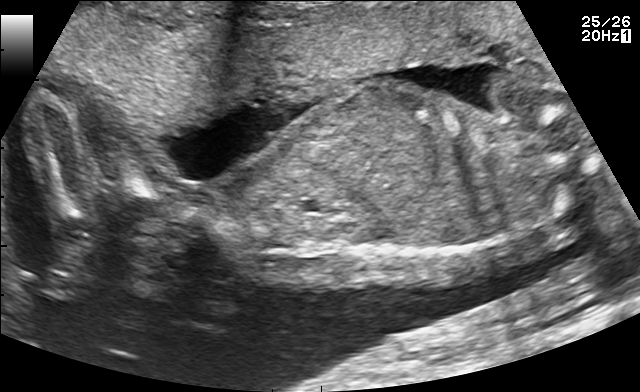
Classify this ultrasound image as one of these — fetal abdomen, fetal brain, fetal femur, fetal thorax, maternal cervix, or other. If it's fetal brain and one of the three standard brain planes (trans-thalamic, trans-cerebellum, trans-ventricular), name which.

Other